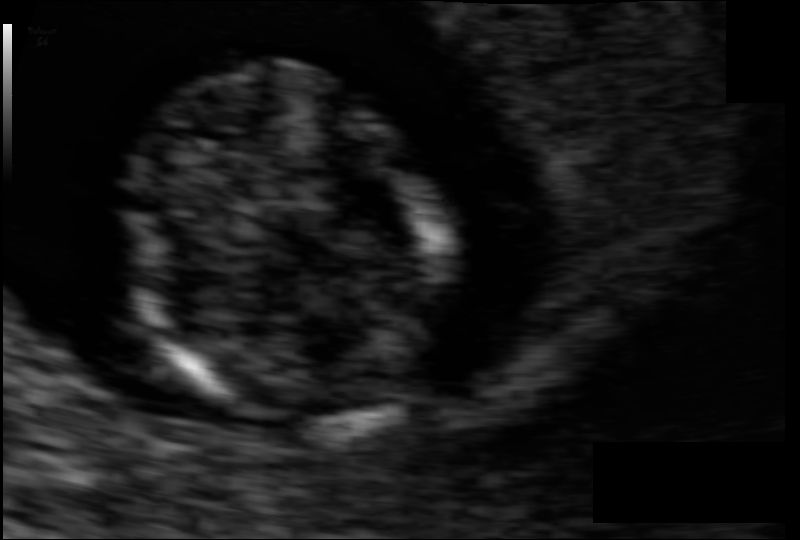
What is the fetal head circumference? Image width is 51.3 mm.

72.0 mm